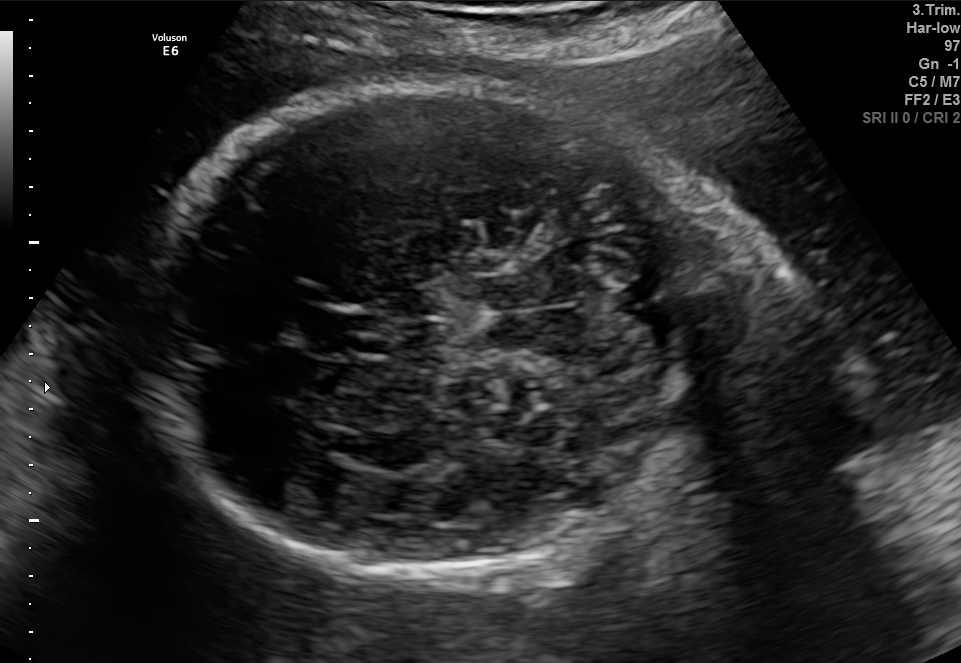
Fetal brain, trans-cerebellum plane. Locate the cavum septum pellucidum.

CSP: [306,307,382,361]